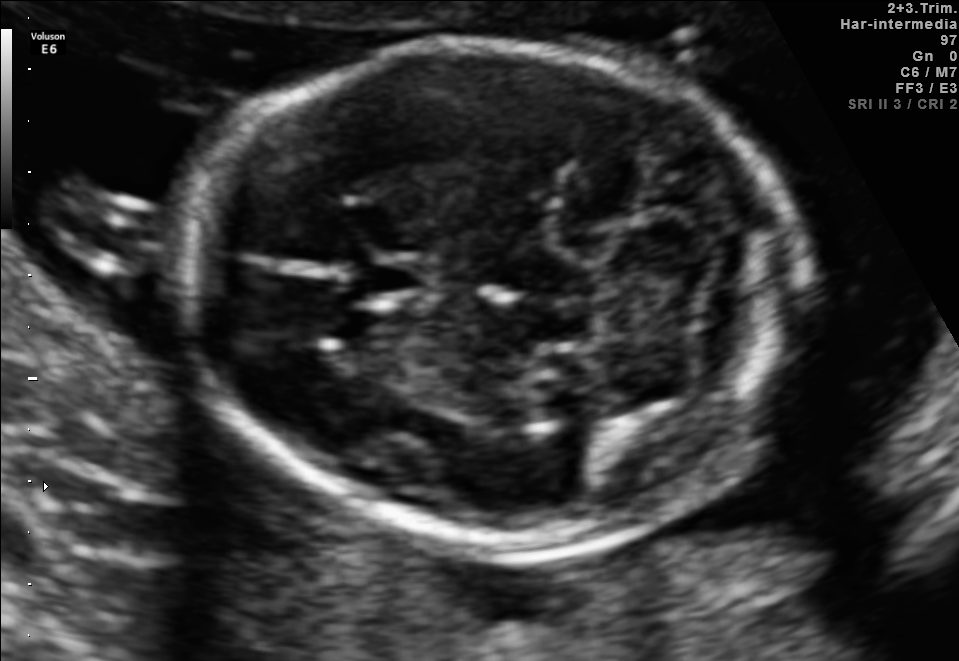
Fetal brain, trans-cerebellum plane. Locate the fetal head and, if visible, the cavum septum pellucidum (CSP) and lateral ventricle (LV). Give bounding boxes as [x1,y1,x2,y2].

Head: [183,44,808,543]
CSP: [356,255,437,308]